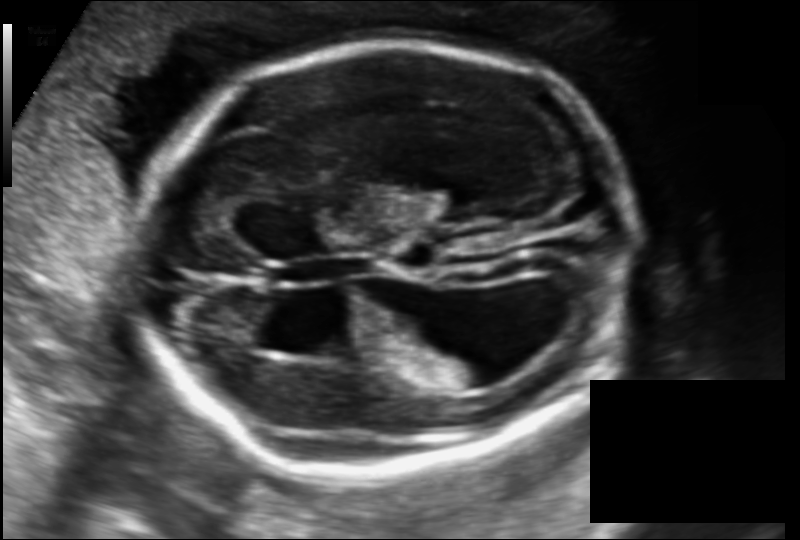
In this fetal head ultrasound, give the bounding box of the fetal head. Image width: 112.8 mm.

[133,44,635,466]